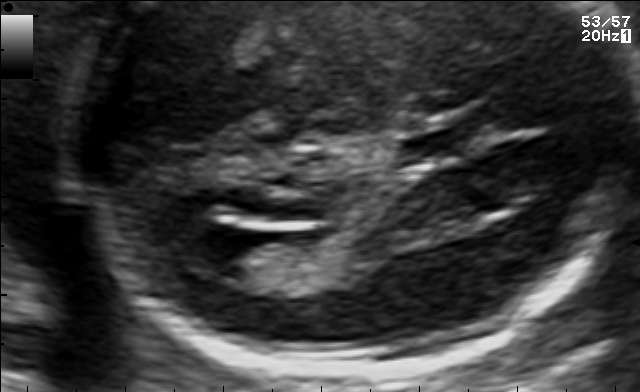
Fetal brain, trans-ventricular plane. Where is the cavum septum pellucidum?

CSP bounding box: [396,123,469,170]